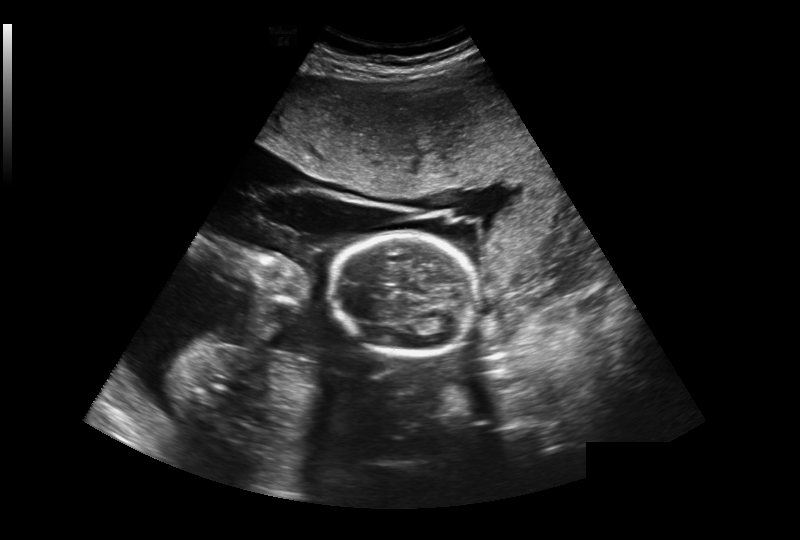
Estimate the fetal head circumference from this 2D ultrasound.

Head circumference: 172.7 mm (image width 314.6 mm).